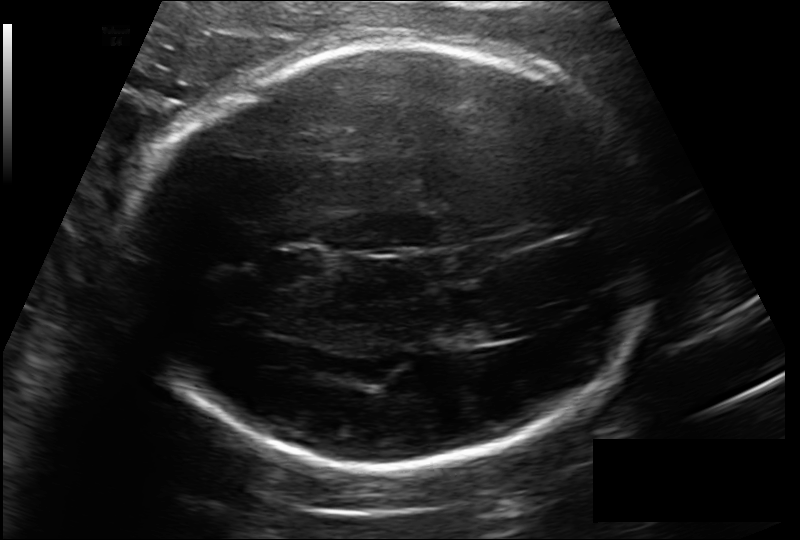
Fetal head ultrasound. Image width: 148.1 mm. Locate the cavum septum pellucidum.

CSP: [271,246,324,279]